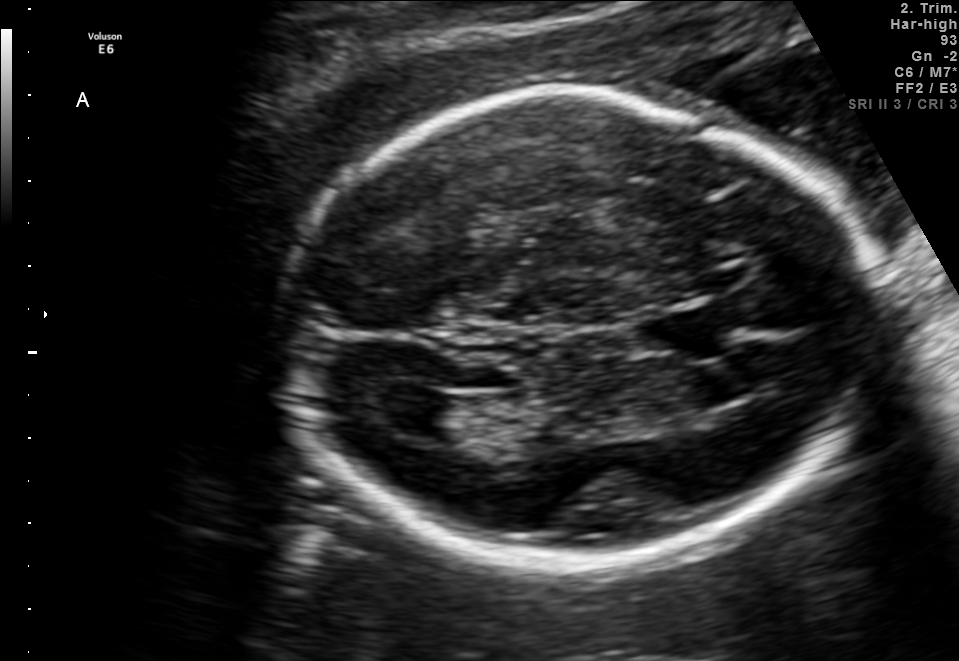
Fetal brain, trans-ventricular plane. Locate the lateral ventricle.

Lateral ventricle: [375,384,465,443]